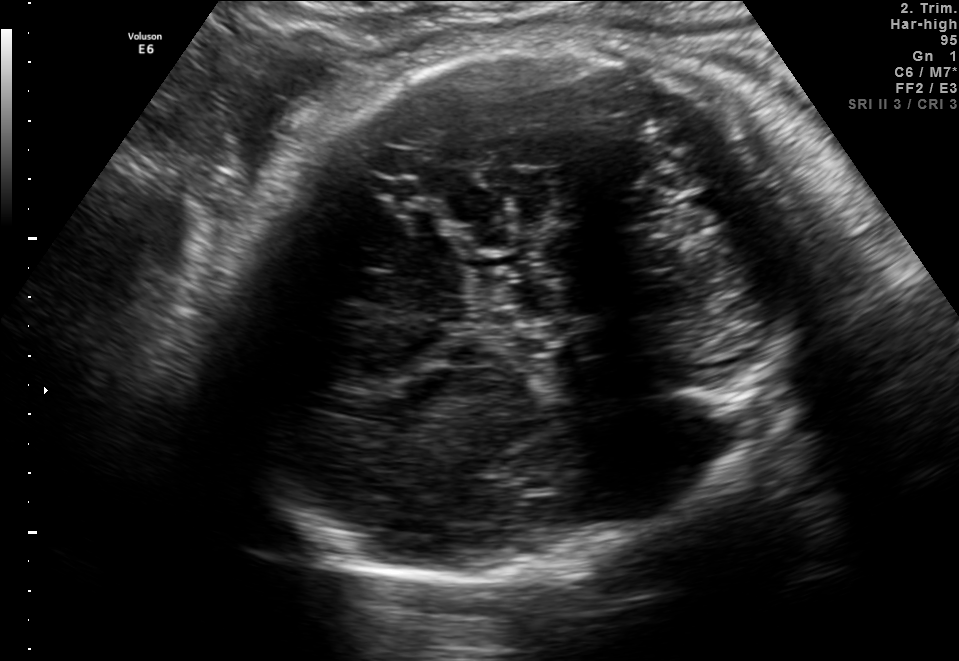
In this fetal brain, trans-thalamic plane, give the bounding box of the fetal head.

[214,42,801,583]